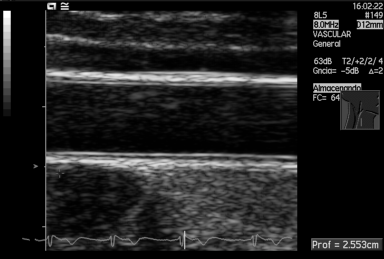
Classify this ultrasound image as one of these — fetal abdomen, fetal brain, fetal femur, fetal thorax, maternal cervix, or other. If it's fetal brain and one of the three standard brain planes (trans-thalamic, trans-cerebellum, trans-ventricular), name which.

Other